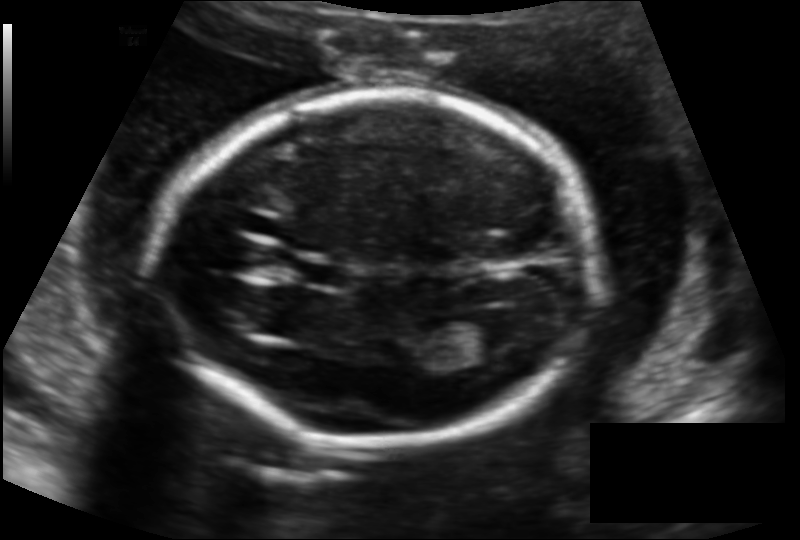
Fetal head ultrasound. Image width: 108.6 mm. Where is the lateral ventricle?

Lateral ventricle bounding box: [457,306,528,359]